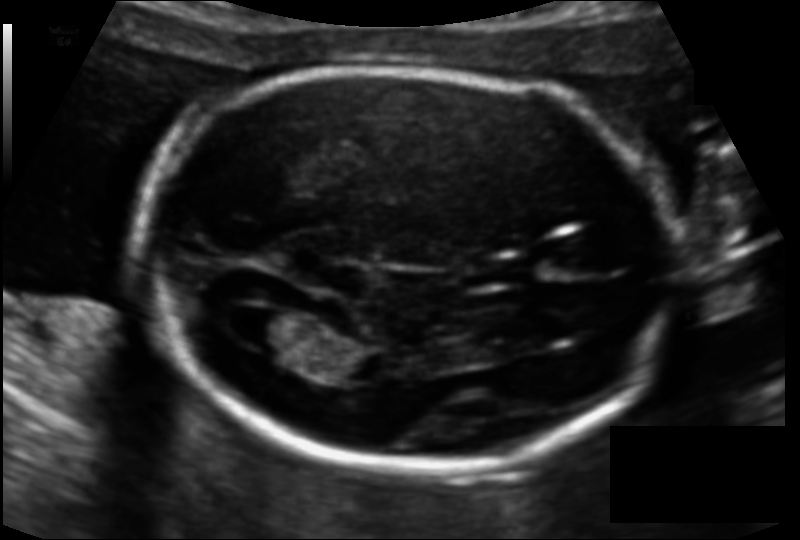
Fetal head ultrasound. Image width: 89.1 mm. Locate the fetal head and, if visible, the cavum septum pellucidum (CSP) and lateral ventricle (LV). Give bounding boxes as [x1,y1,x2,y2].

Head: [140,66,673,471]
CSP: [468,252,532,293]
Lateral ventricle: [222,297,297,355]